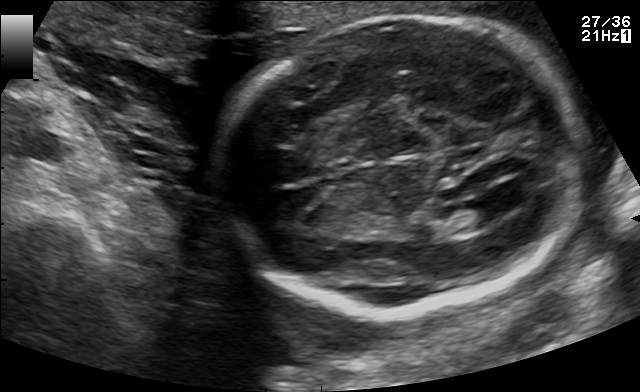
Fetal brain, trans-ventricular plane. Locate the lateral ventricle.

Lateral ventricle: [467,183,524,224]